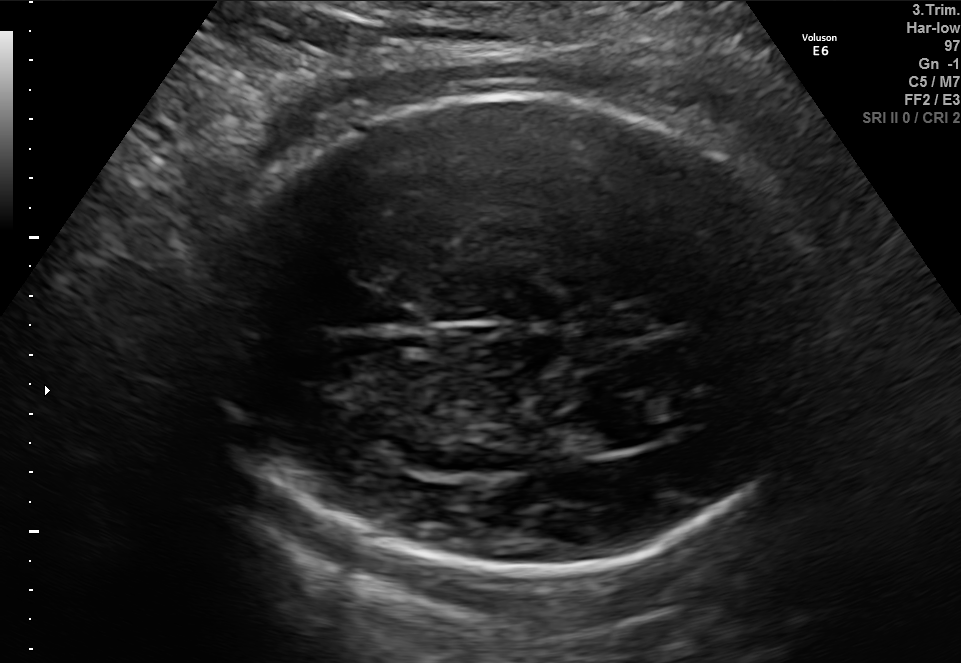
Fetal brain, trans-thalamic plane. Locate the fetal head.

Head: [203,95,832,576]